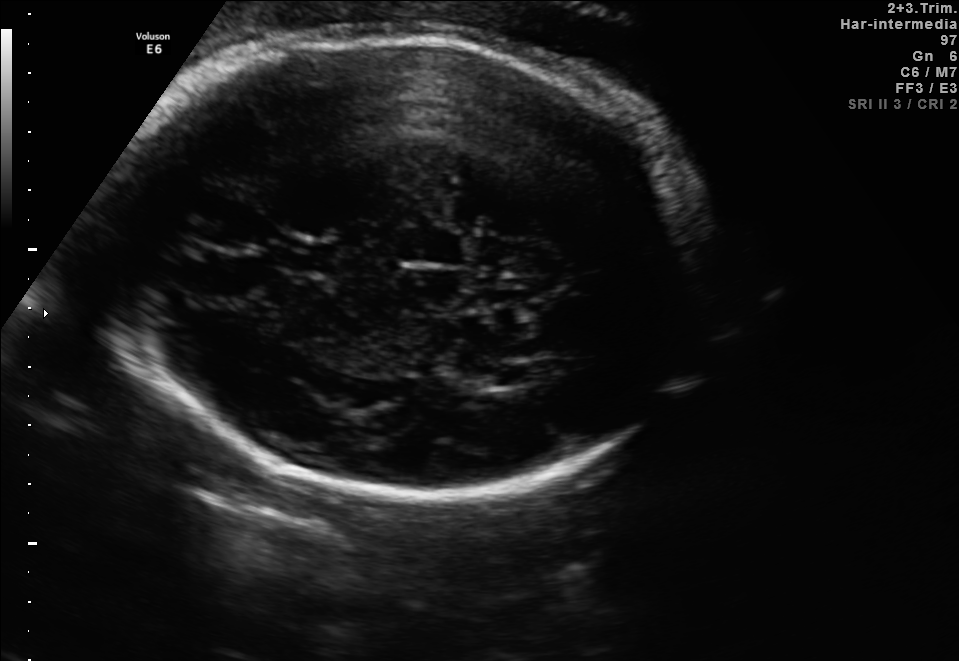
Fetal brain, trans-ventricular plane. Locate the cavum septum pellucidum.

CSP: [274,239,338,274]